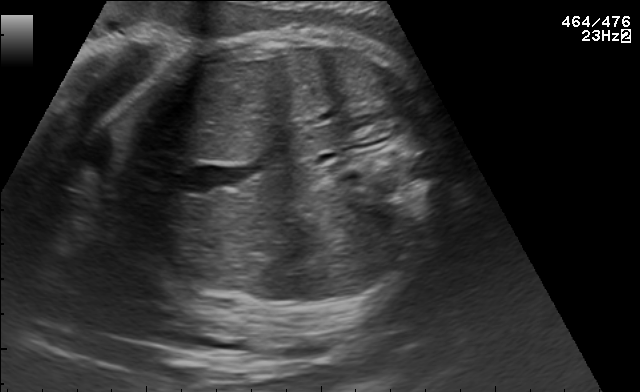
This is a 2D ultrasound frame. Does it show fetal abdomen, fetal brain, fetal femur, fetal thorax, maternal cervix, or other? If it's fetal brain and one of the three standard brain planes (trans-thalamic, trans-cerebellum, trans-ventricular), name which.

Fetal abdomen